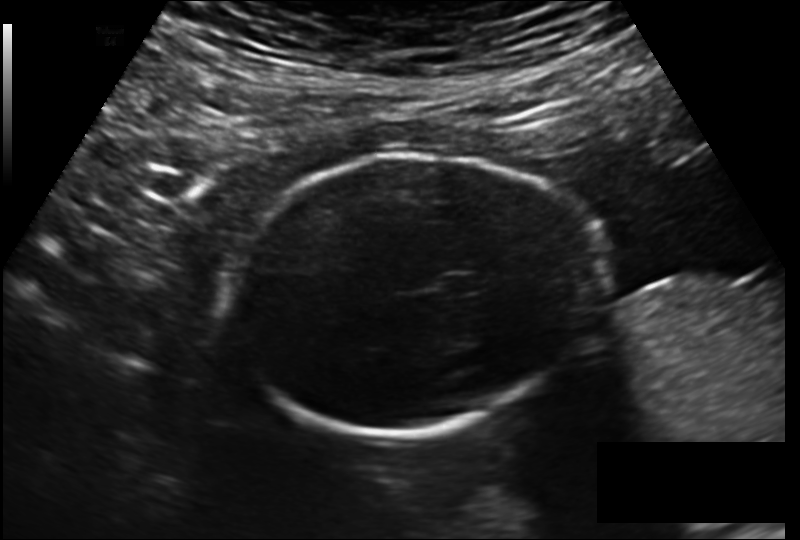
What is the fetal head circumference? Image width is 142.1 mm.

189.2 mm